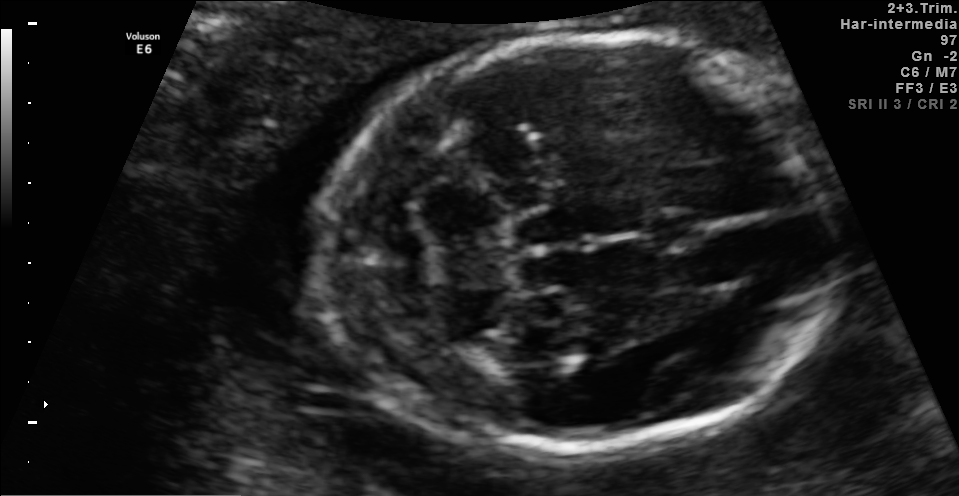
Fetal brain, trans-cerebellum plane. Where is the cavum septum pellucidum?

CSP bounding box: [638,208,710,252]